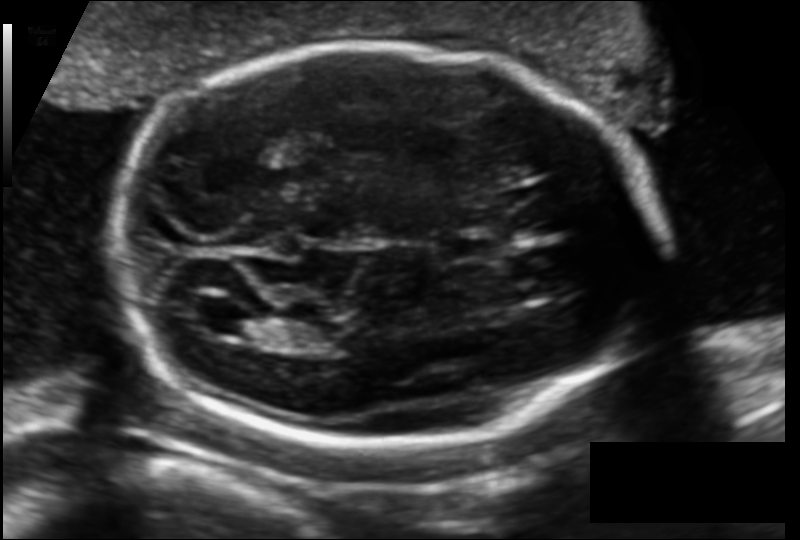
In this fetal head ultrasound, give bounding boxes for the head outline, cavum septum pellucidum (CSP), and lateral ventricle (LV), where visible. Image width: 103.4 mm.

Head: [113,45,658,441]
CSP: [437,228,507,266]
Lateral ventricle: [188,295,251,336]